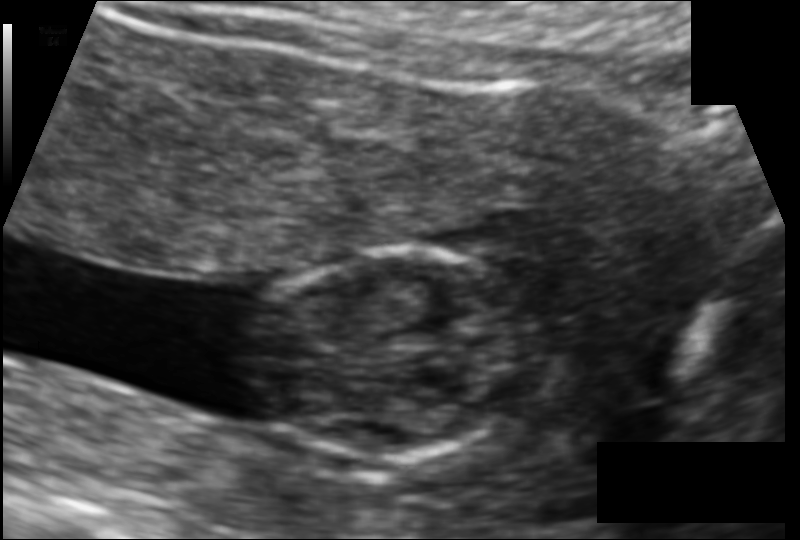
Fetal head ultrasound. Image width: 84.2 mm. Locate the fetal head and, if visible, the cavum septum pellucidum (CSP) and lateral ventricle (LV). Give bounding boxes as [x1,y1,x2,y2].

Head: [252,250,523,463]